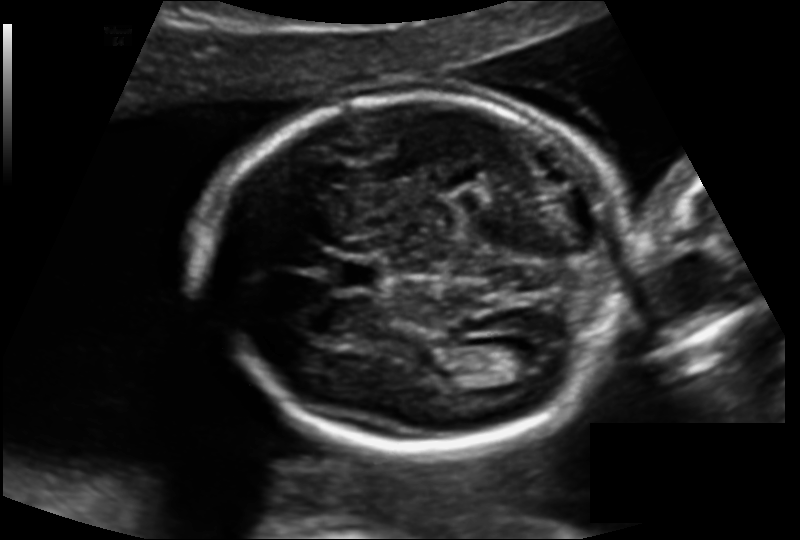
In this fetal head ultrasound, give the bounding box of the lateral ventricle. Image width: 110.2 mm.

[484,337,540,374]